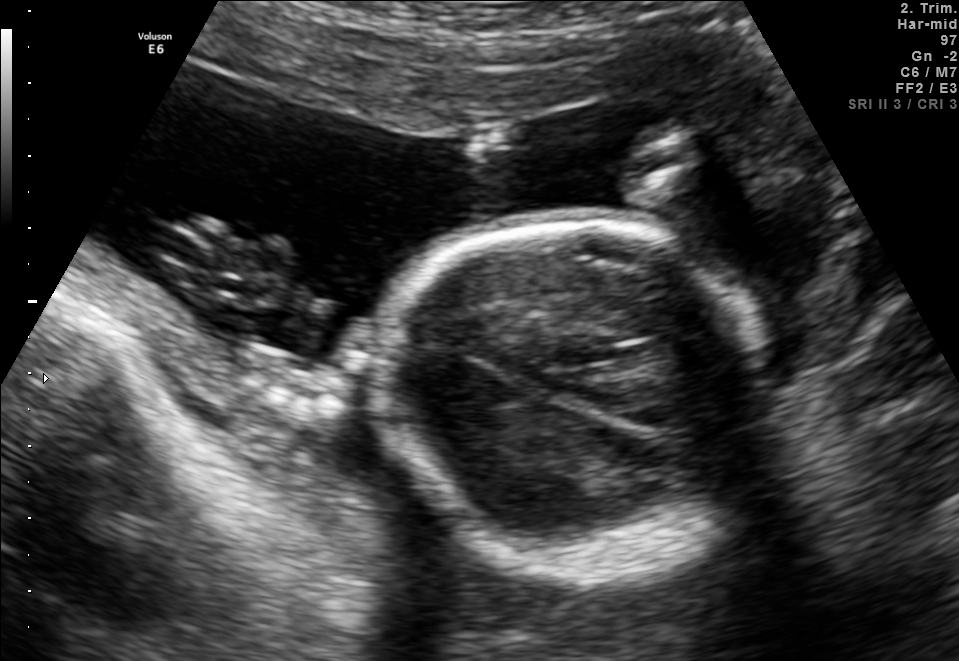
Fetal brain, trans-thalamic plane. Where is the fetal head?

Head bounding box: [369,220,776,575]